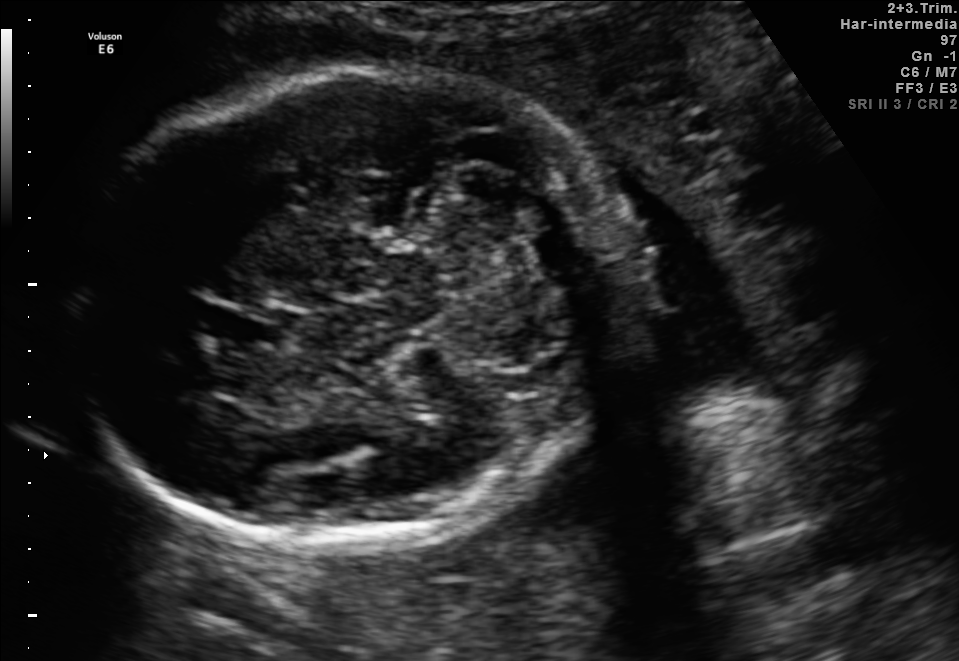
Fetal brain, trans-cerebellum plane. Locate the fetal head.

Head: [76,68,625,543]